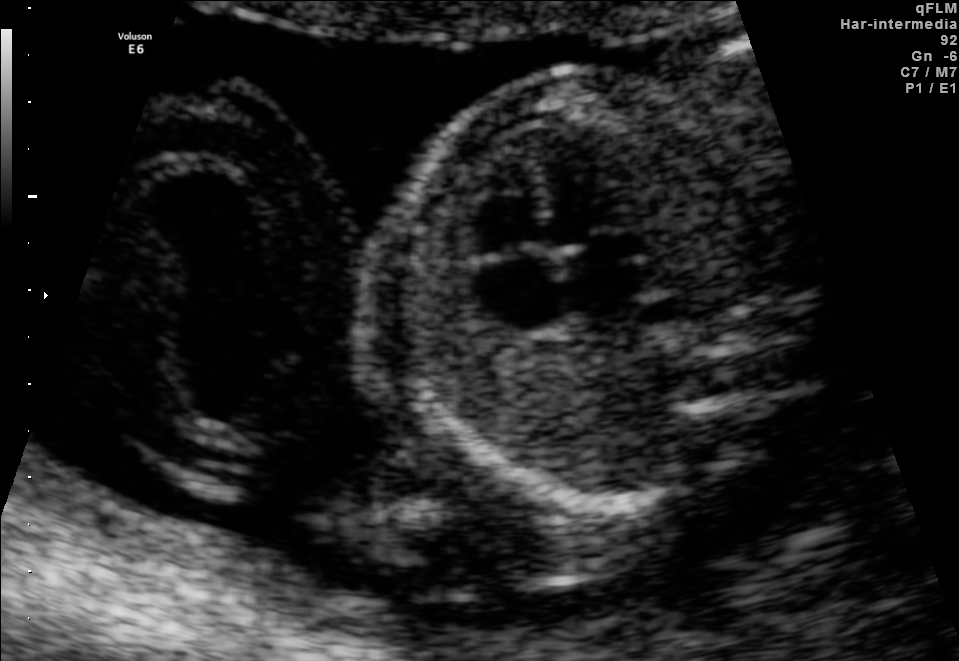
Identify the standard plane in this ultrasound image: fetal abdomen, fetal brain, fetal femur, fetal thorax, maternal cervix, or other. If it's fetal brain and one of the three standard brain planes (trans-thalamic, trans-cerebellum, trans-ventricular), name which.

Fetal thorax